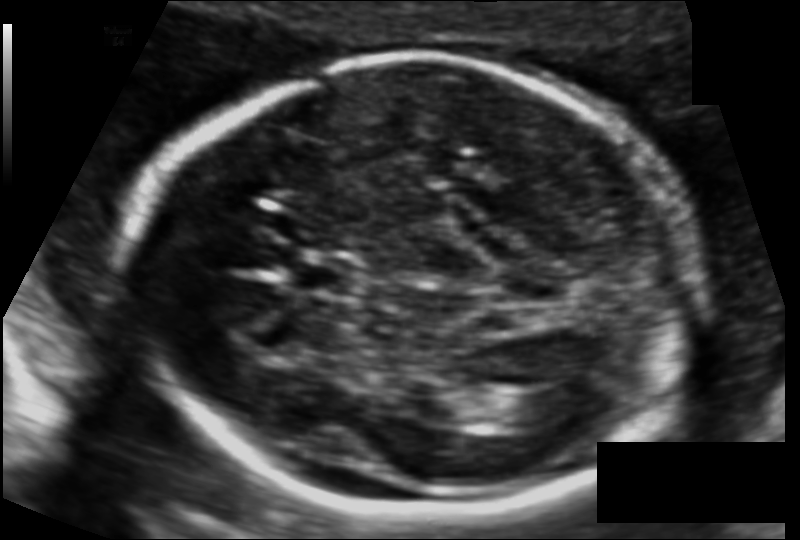
Fetal head ultrasound. Image width: 89.5 mm. Locate the fetal head.

Head: [128,59,702,512]